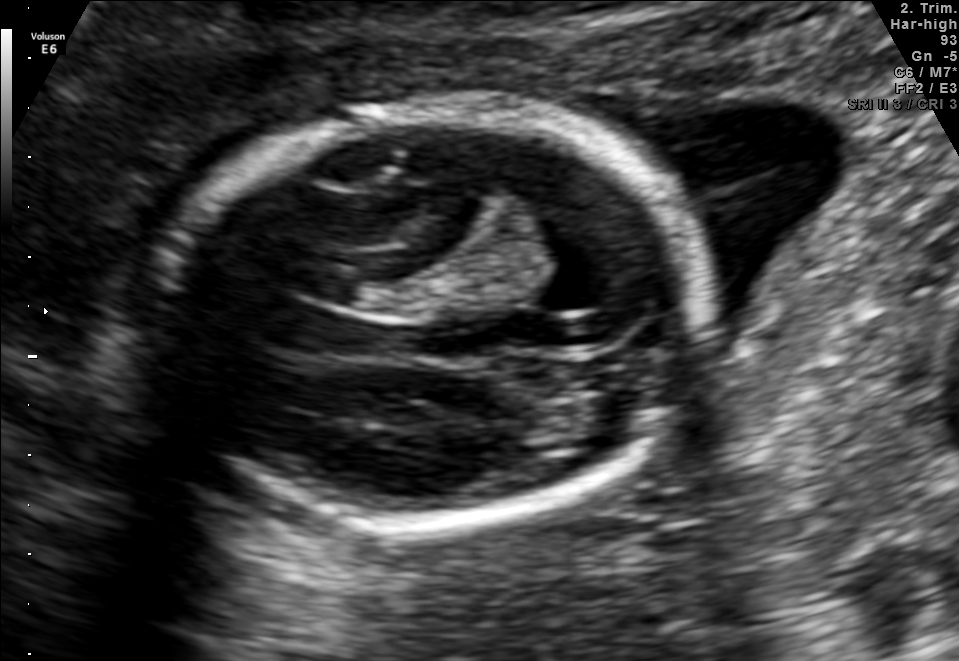
Which standard ultrasound plane is shown: fetal abdomen, fetal brain, fetal femur, fetal thorax, maternal cervix, or other? If it's fetal brain and one of the three standard brain planes (trans-thalamic, trans-cerebellum, trans-ventricular), name which.

Fetal brain